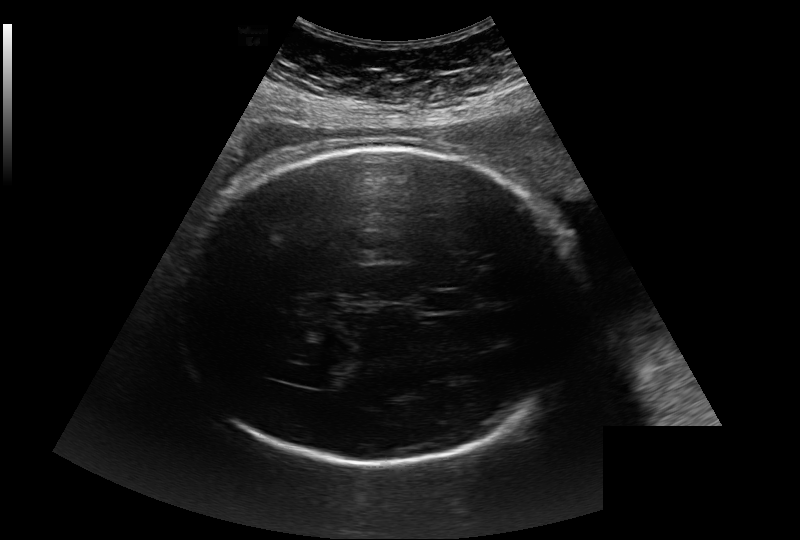
Fetal head ultrasound. Image width: 227.4 mm. Locate the lateral ventricle.

Lateral ventricle: [309,370,342,391]